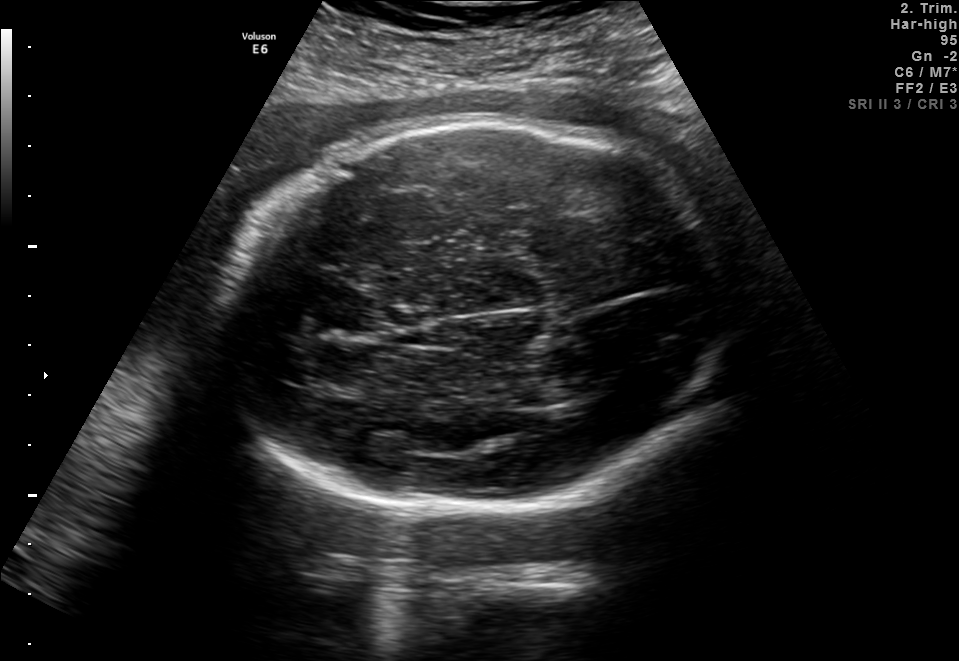
In this fetal brain, trans-thalamic plane, give the bounding box of the lateral ventricle.

[542,368,611,409]